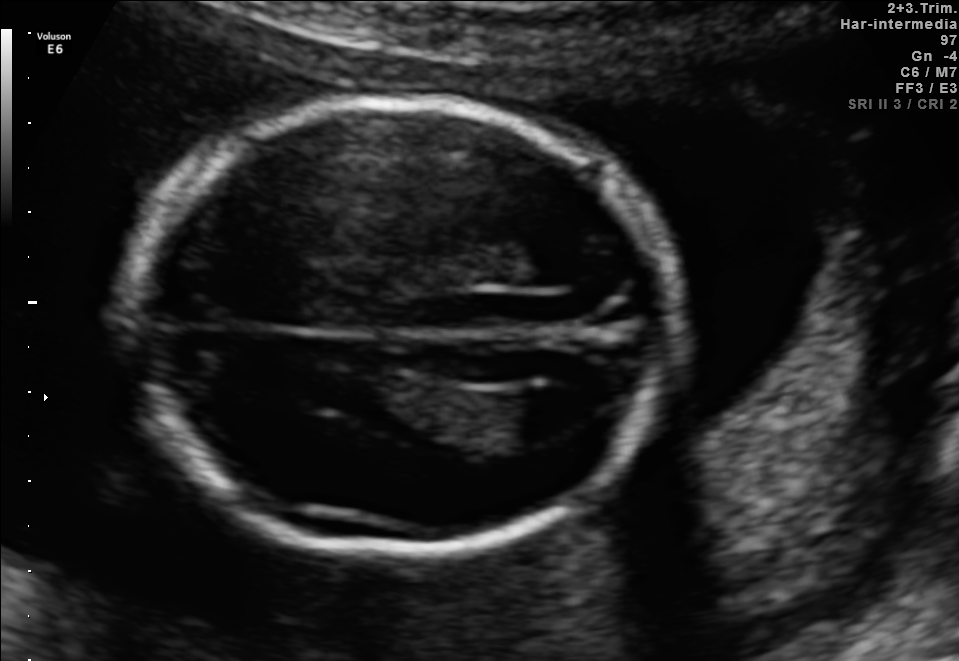
Fetal brain, trans-ventricular plane. Give [x1,y1,x2,y2] bounding boxes for each visible structure among: fetal head, CSP, LV.

Head: [106,90,699,567]
Lateral ventricle: [503,376,600,449]